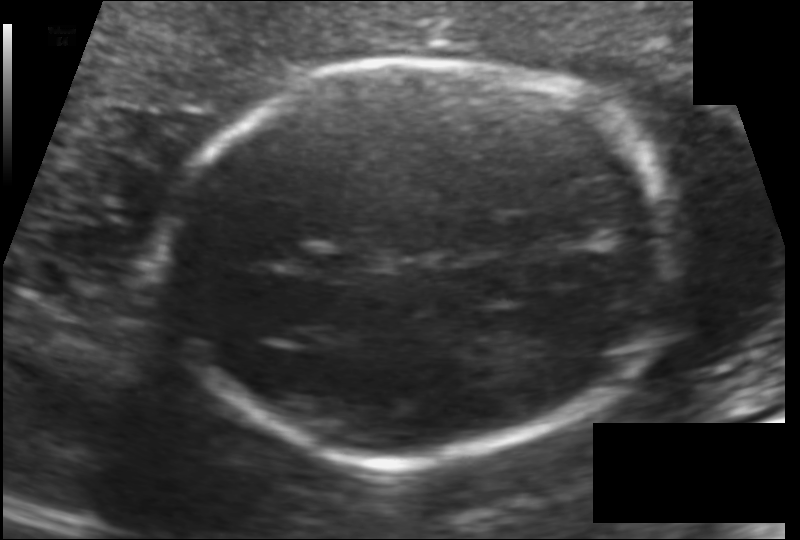
In this fetal head ultrasound, give bounding boxes for the head outline, cavum septum pellucidum (CSP), and lateral ventricle (LV), where visible. Image width: 95.9 mm.

Head: [170,61,672,461]